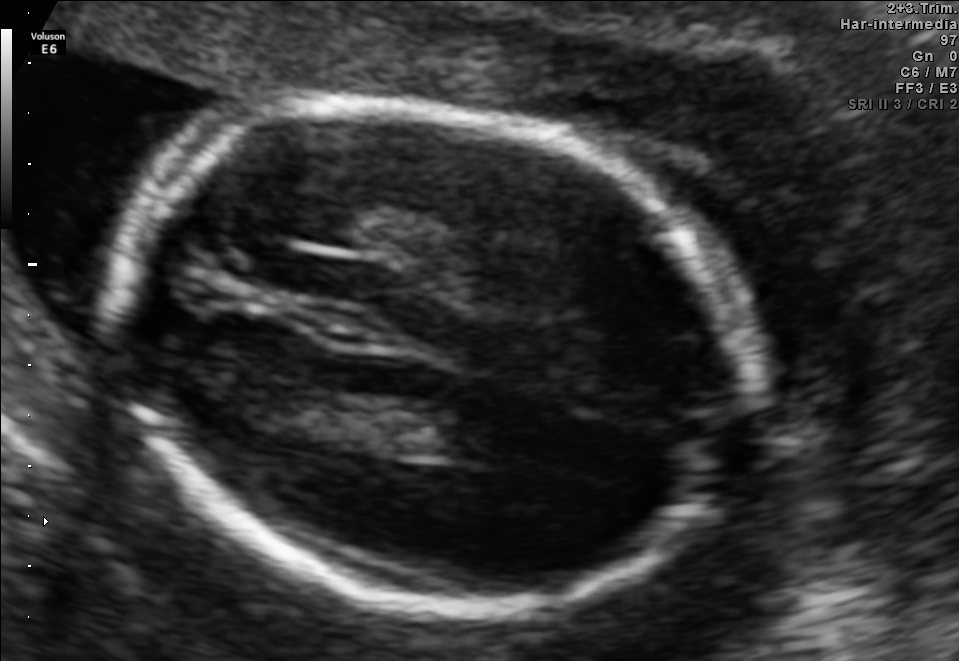
Identify the standard plane in this ultrasound image: fetal abdomen, fetal brain, fetal femur, fetal thorax, maternal cervix, or other. If it's fetal brain and one of the three standard brain planes (trans-thalamic, trans-cerebellum, trans-ventricular), name which.

Fetal brain (trans-thalamic plane)